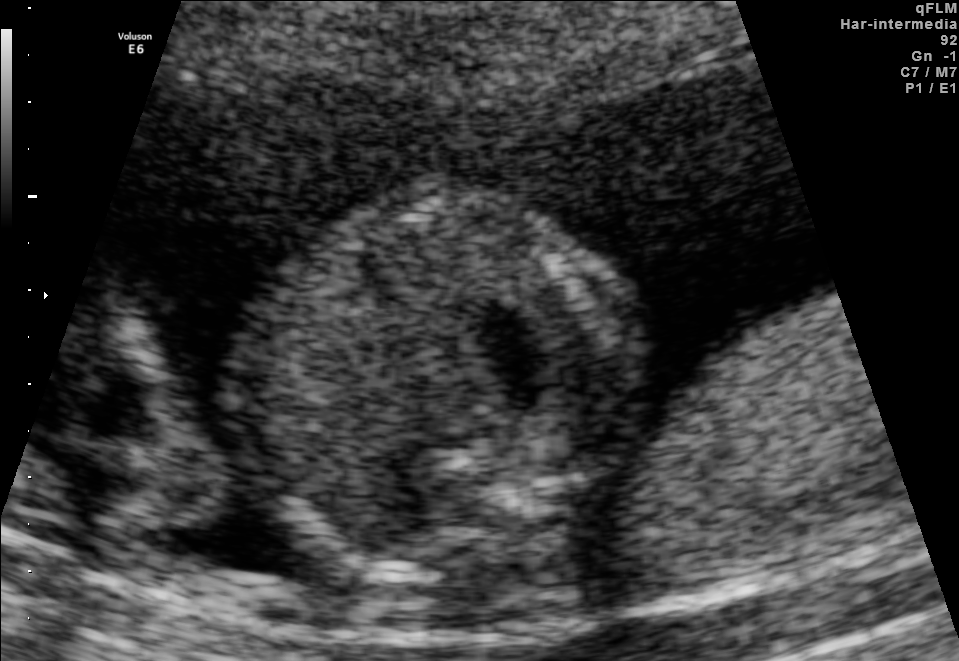
Classify this ultrasound image as one of these — fetal abdomen, fetal brain, fetal femur, fetal thorax, maternal cervix, or other. If it's fetal brain and one of the three standard brain planes (trans-thalamic, trans-cerebellum, trans-ventricular), name which.

Fetal abdomen